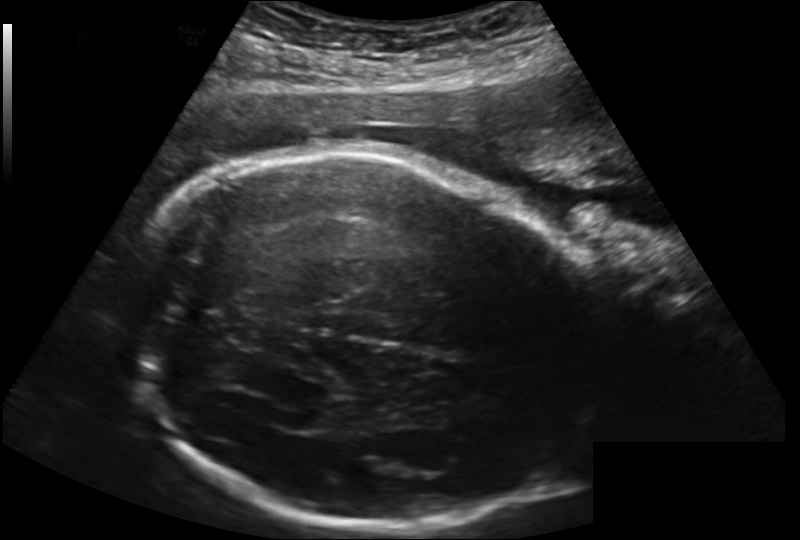
Estimate the fetal head circumference from this 2D ultrasound.

Head circumference: 278.4 mm (image width 161.7 mm).